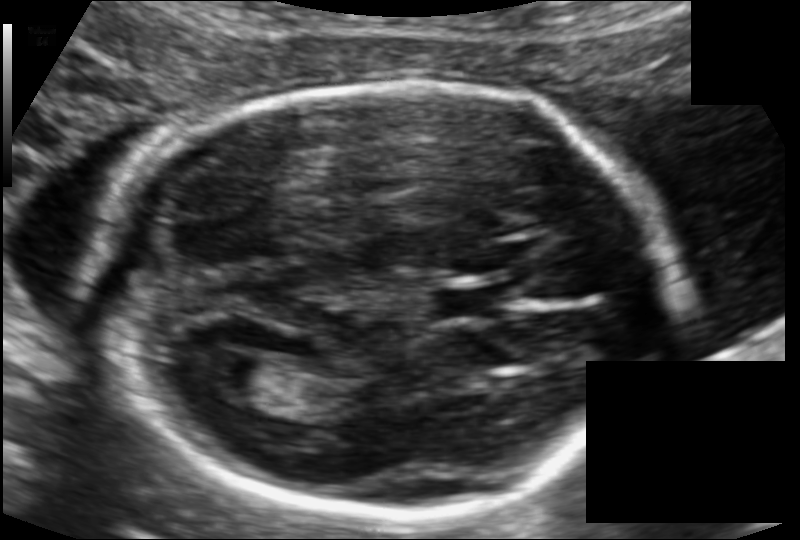
In this fetal head ultrasound, give bounding boxes for the head outline, cavum septum pellucidum (CSP), and lateral ventricle (LV), where visible. Image width: 87.3 mm.

Head: [96,83,669,522]
CSP: [428,280,504,325]
Lateral ventricle: [190,345,282,405]